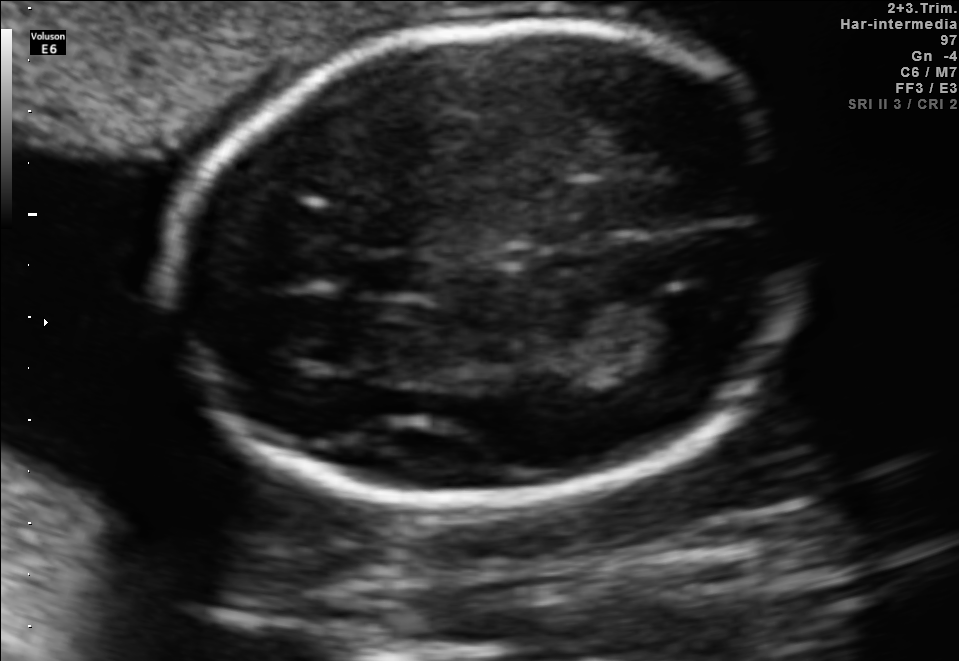
In this fetal brain, trans-thalamic plane, give the bounding box of the cavum septum pellucidum.

[351,259,429,292]